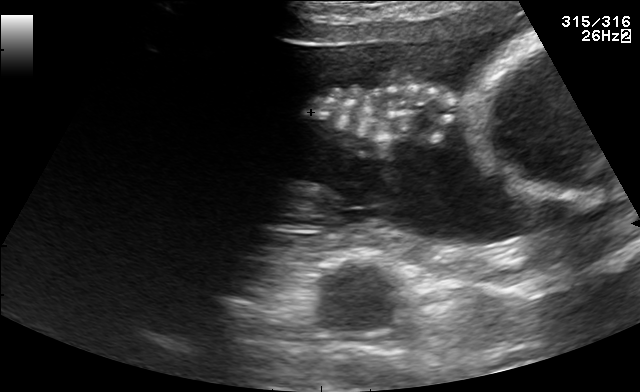
Which standard ultrasound plane is shown: fetal abdomen, fetal brain, fetal femur, fetal thorax, maternal cervix, or other? If it's fetal brain and one of the three standard brain planes (trans-thalamic, trans-cerebellum, trans-ventricular), name which.

Other